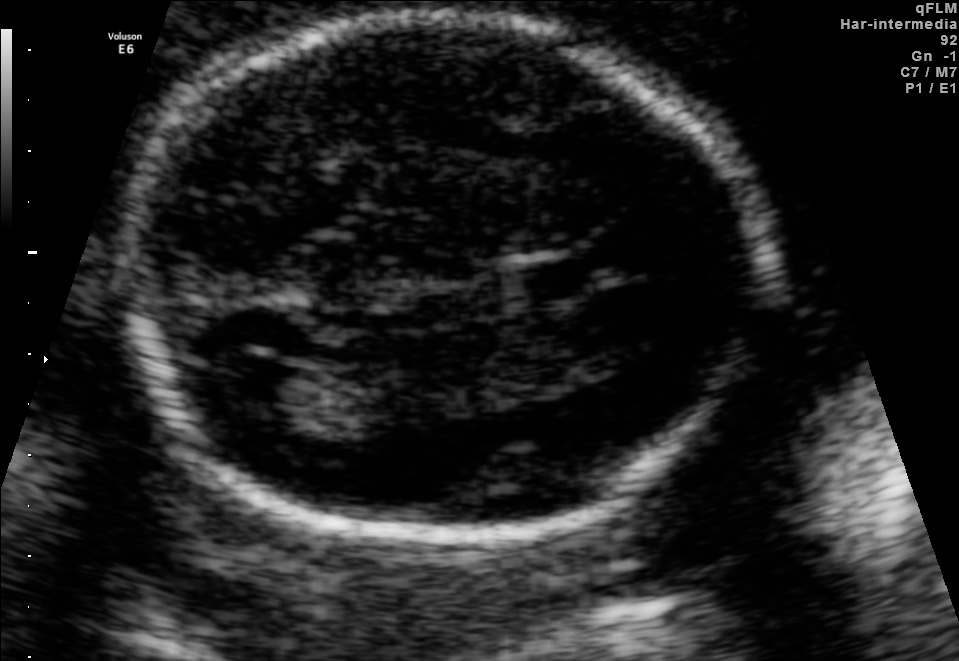
In this fetal brain, trans-ventricular plane, give the bounding box of the fetal head.

[101,6,796,561]